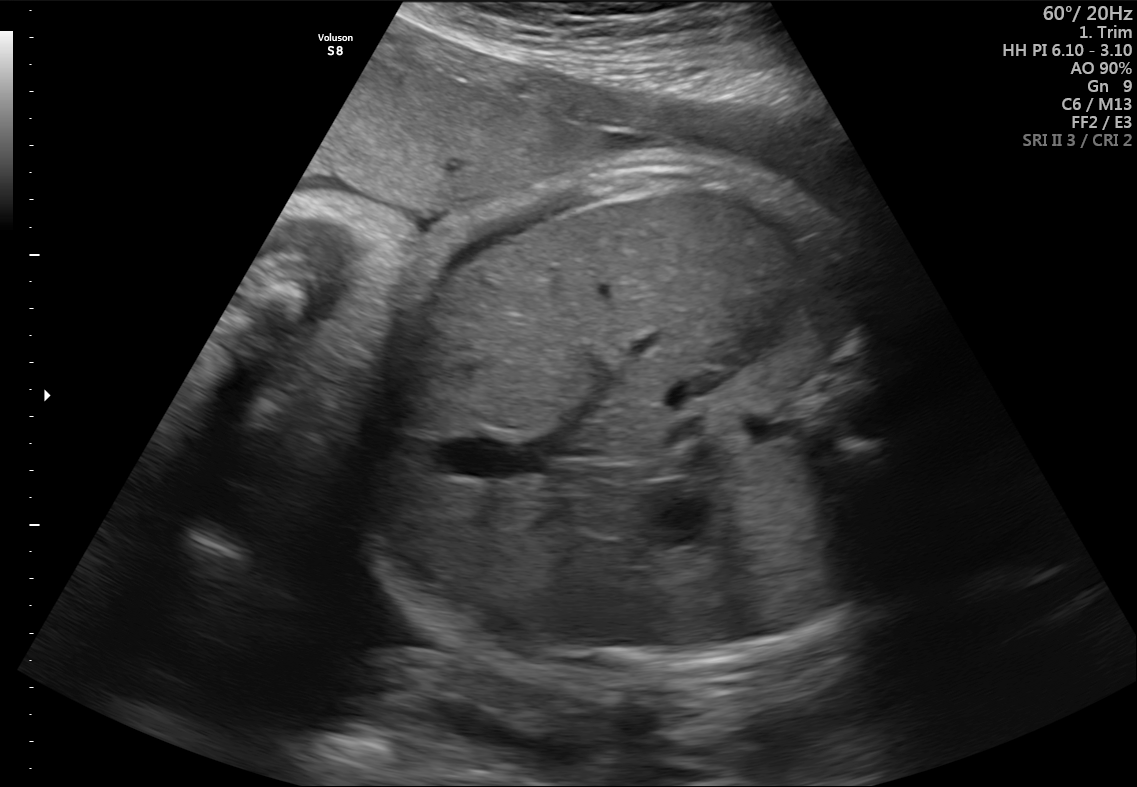
Identify the standard plane in this ultrasound image: fetal abdomen, fetal brain, fetal femur, fetal thorax, maternal cervix, or other. If it's fetal brain and one of the three standard brain planes (trans-thalamic, trans-cerebellum, trans-ventricular), name which.

Fetal abdomen